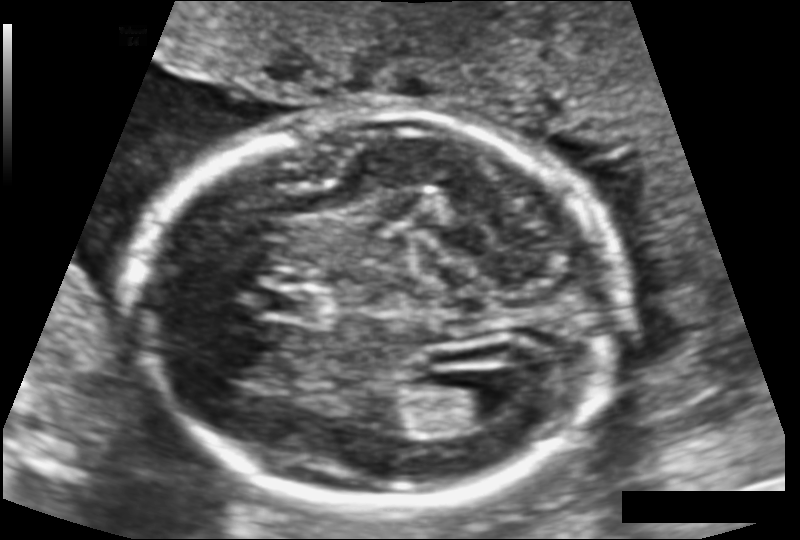
Fetal head ultrasound. Image width: 99.5 mm. Locate the fetal head and, if visible, the cavum septum pellucidum (CSP) and lateral ventricle (LV). Give bounding boxes as [x1,y1,x2,y2].

Head: [136,112,622,511]
CSP: [261,287,316,320]
Lateral ventricle: [438,383,519,434]